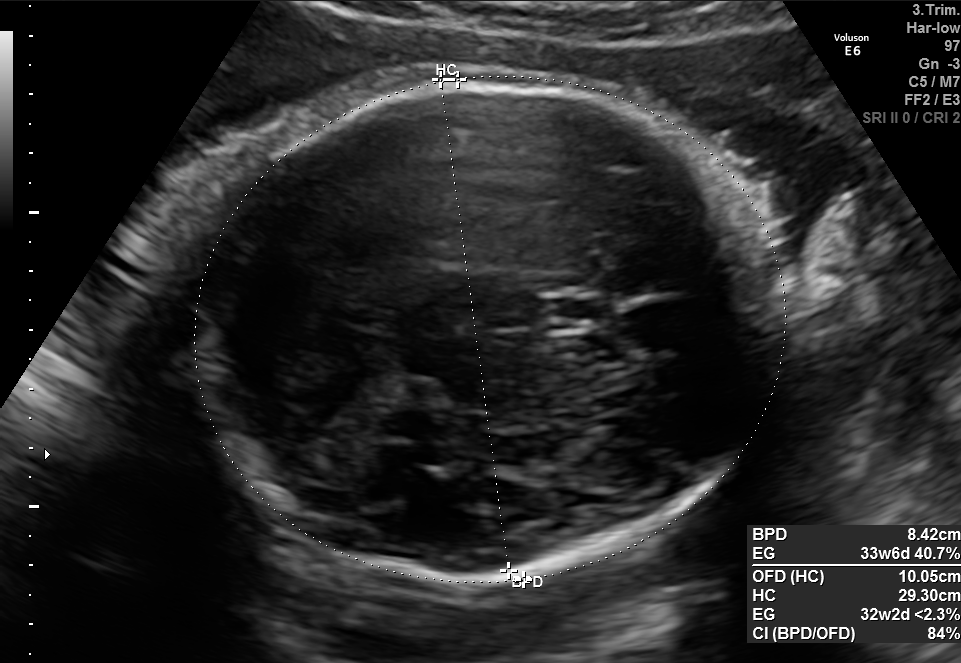
Fetal brain, trans-thalamic plane. Give [x1,y1,x2,y2] bounding boxes for each visible structure among: fetal head, CSP, LV.

Head: [193,73,786,582]
CSP: [540,294,616,331]